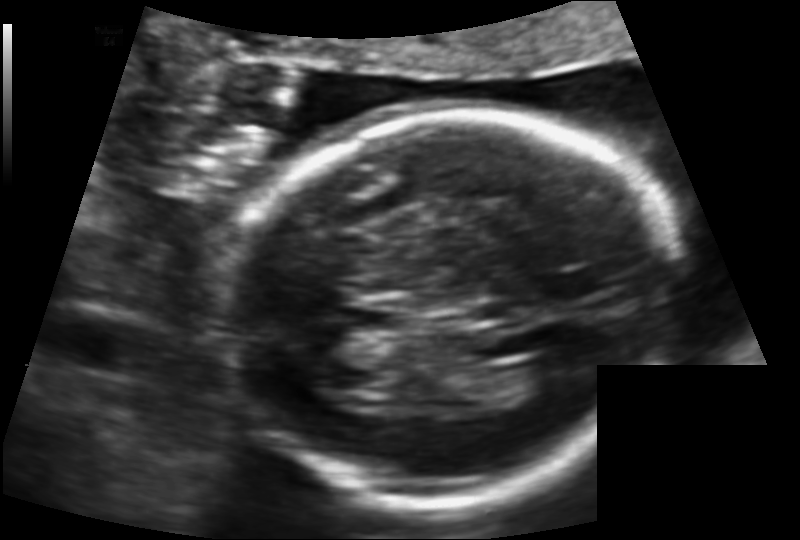
In this fetal head ultrasound, give the bounding box of the fetal head. Image width: 97.9 mm.

[228,111,672,504]